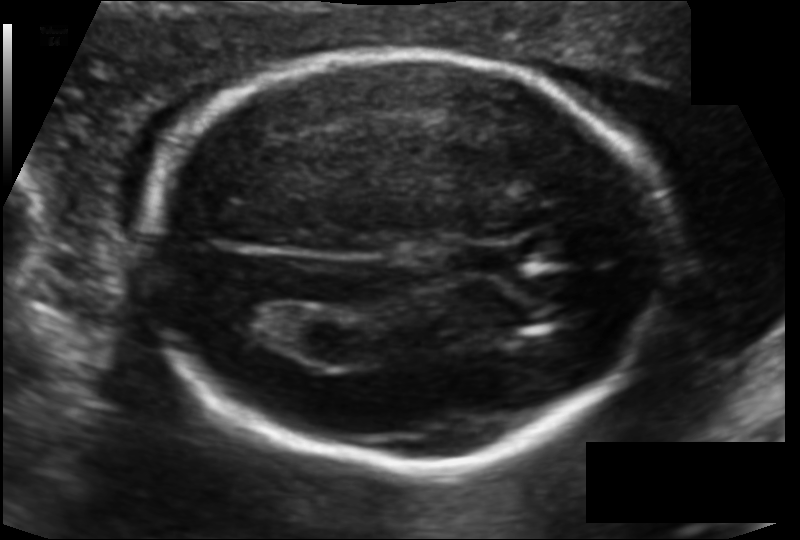
Measure the fetal head circumference shown in this ultrasound image. Image width: 91.7 mm.

Head circumference: 174.2 mm.